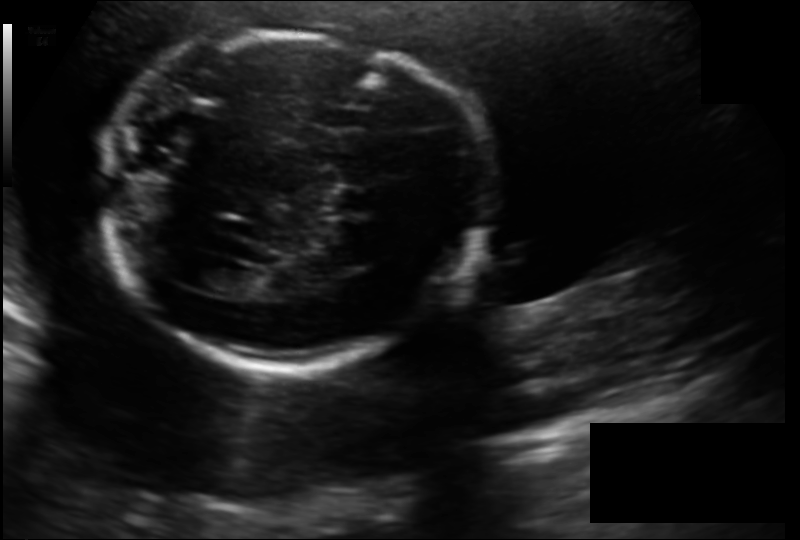
In this fetal head ultrasound, give bounding boxes for the head outline, cavum septum pellucidum (CSP), and lateral ventricle (LV), where visible. Image width: 126.7 mm.

Head: [98,34,486,367]
CSP: [327,187,374,216]
Lateral ventricle: [191,260,244,297]